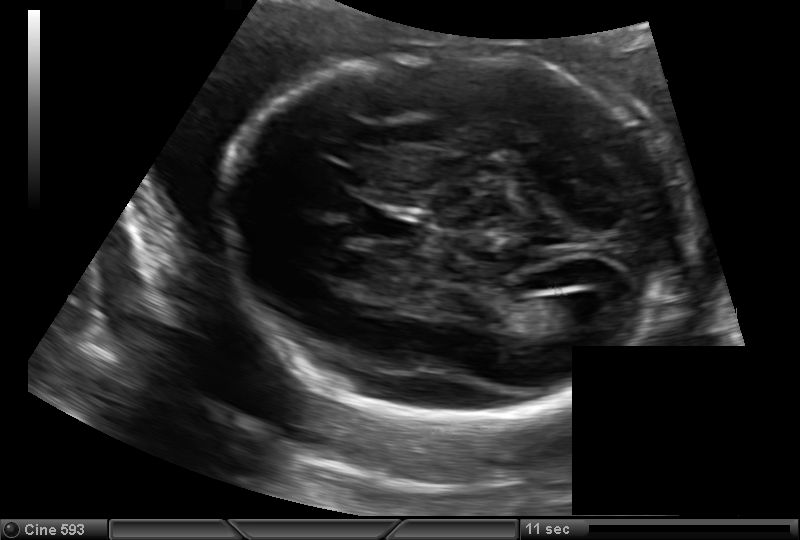
Measure the fetal head circumference shown in this ultrasound image. Image width: 115.2 mm.

Head circumference: 196.0 mm.